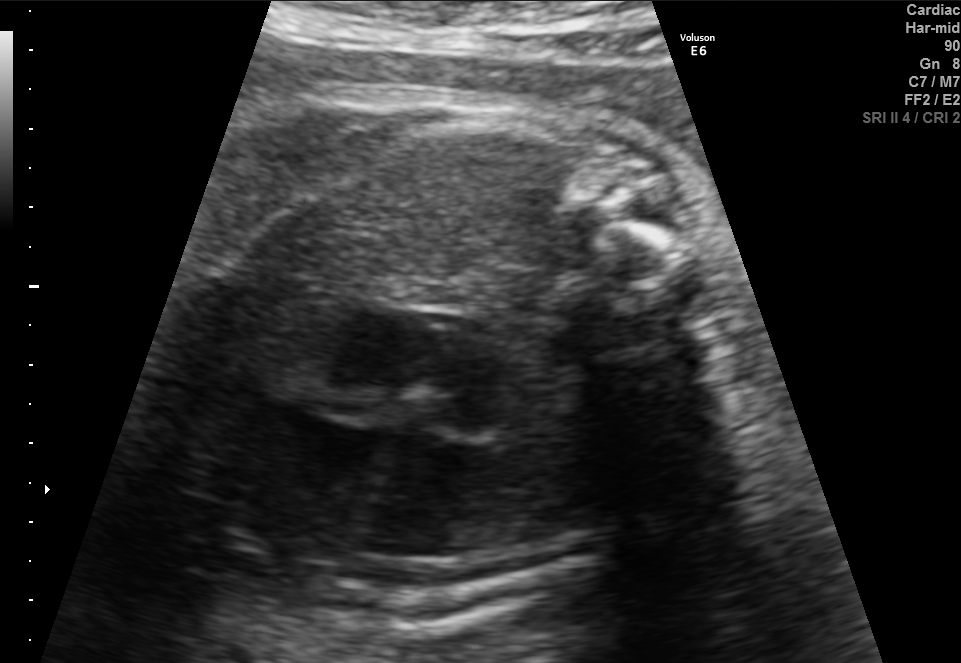
Which standard ultrasound plane is shown: fetal abdomen, fetal brain, fetal femur, fetal thorax, maternal cervix, or other? If it's fetal brain and one of the three standard brain planes (trans-thalamic, trans-cerebellum, trans-ventricular), name which.

Fetal thorax